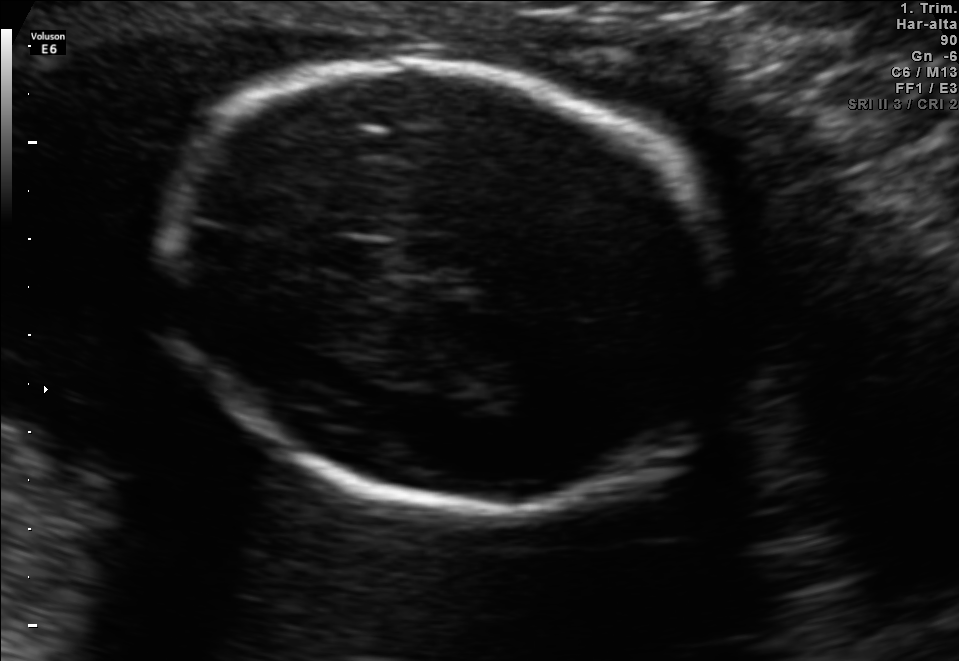
Fetal brain, trans-thalamic plane. Give [x1,y1,x2,y2] bounding boxes for each visible structure among: fetal head, CSP, LV.

Head: [164,60,727,515]
CSP: [328,238,394,274]